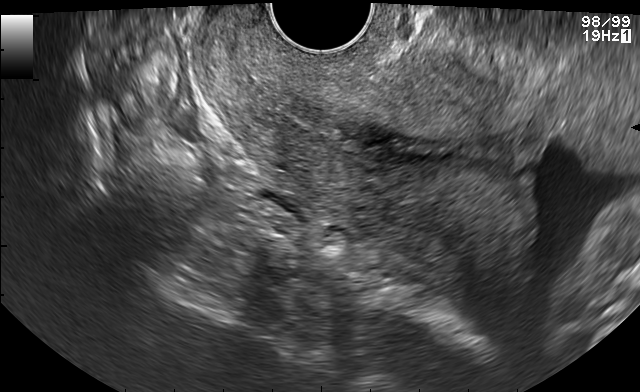
This is a 2D ultrasound frame. Does it show fetal abdomen, fetal brain, fetal femur, fetal thorax, maternal cervix, or other? If it's fetal brain and one of the three standard brain planes (trans-thalamic, trans-cerebellum, trans-ventricular), name which.

Maternal cervix